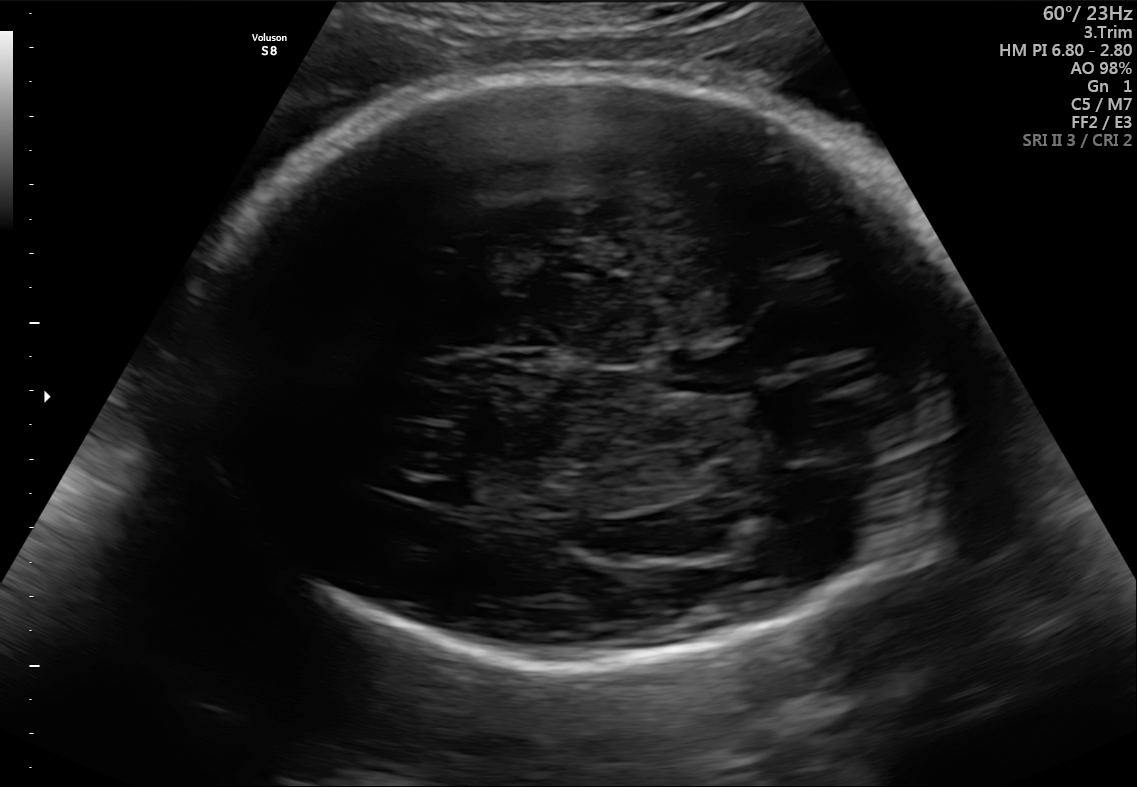
In this fetal brain, trans-thalamic plane, give the bounding box of the cavum septum pellucidum.

[669,353,744,393]